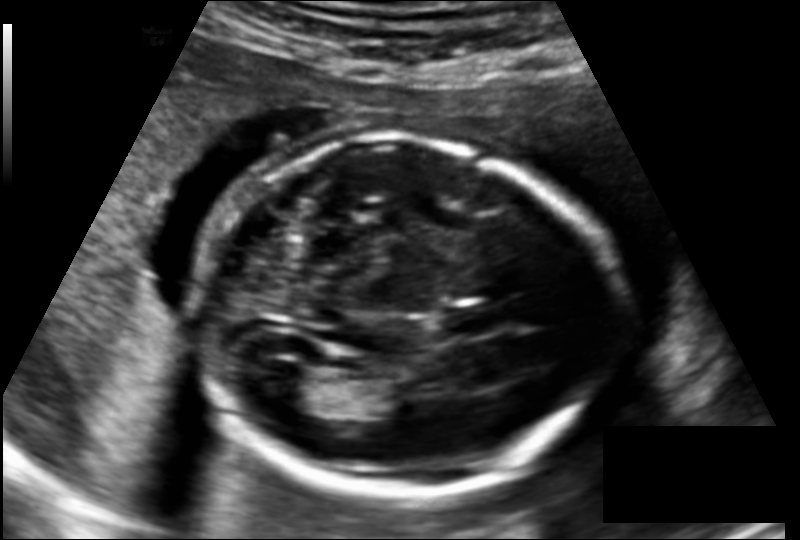
Estimate the fetal head circumference from this 2D ultrasound. Image width: 115.9 mm.

Head circumference: 183.1 mm.